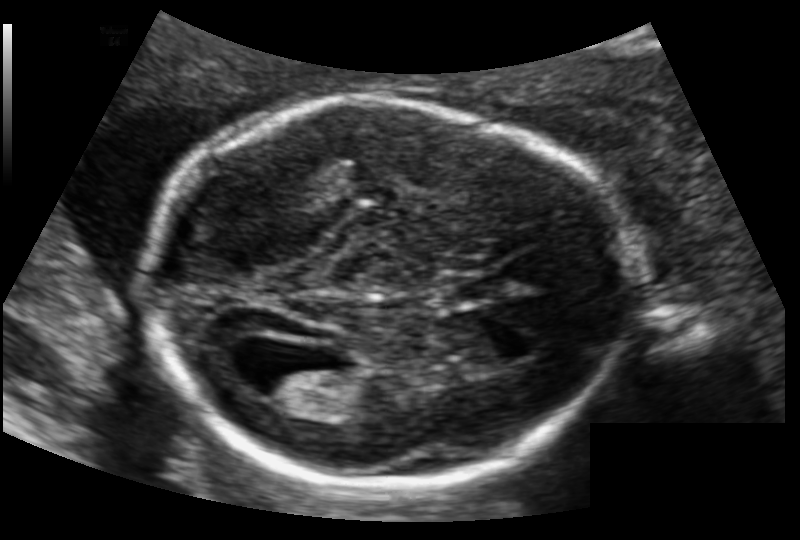
In this fetal head ultrasound, give the bounding box of the lateral ventricle. Image width: 100.7 mm.

[242,345,327,415]